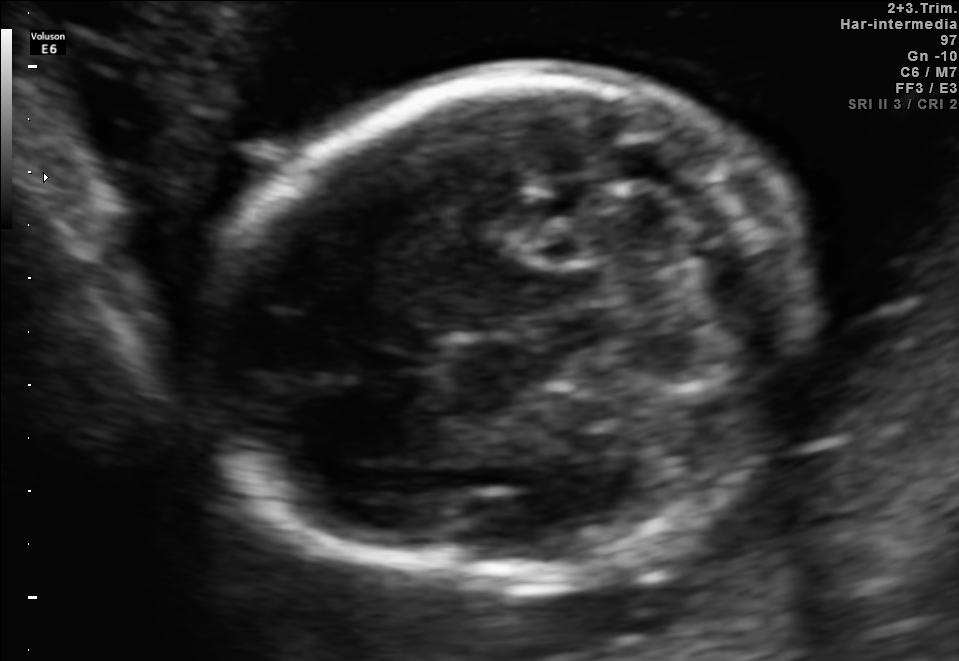
Fetal brain, trans-cerebellum plane. Give [x1,y1,x2,y2] bounding boxes for each visible structure among: fetal head, CSP, LV.

Head: [206,71,805,578]